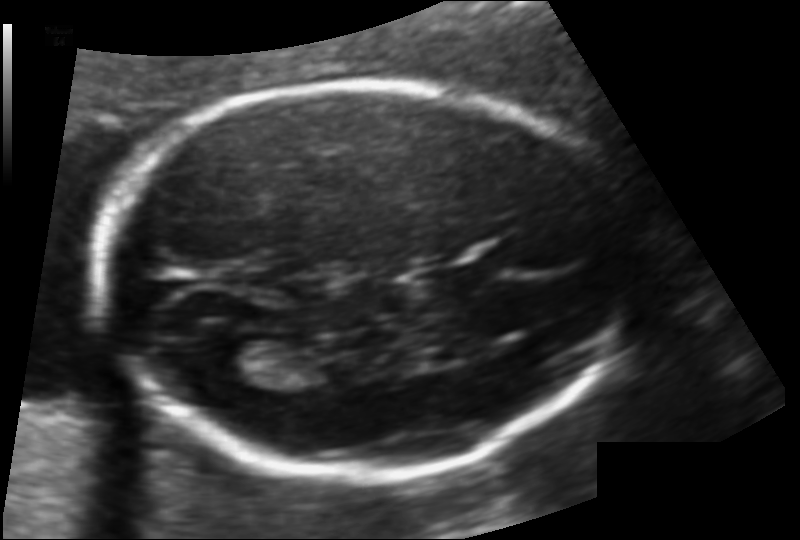
In this fetal head ultrasound, give the bounding box of the fetal head. Image width: 93.3 mm.

[98,81,621,477]